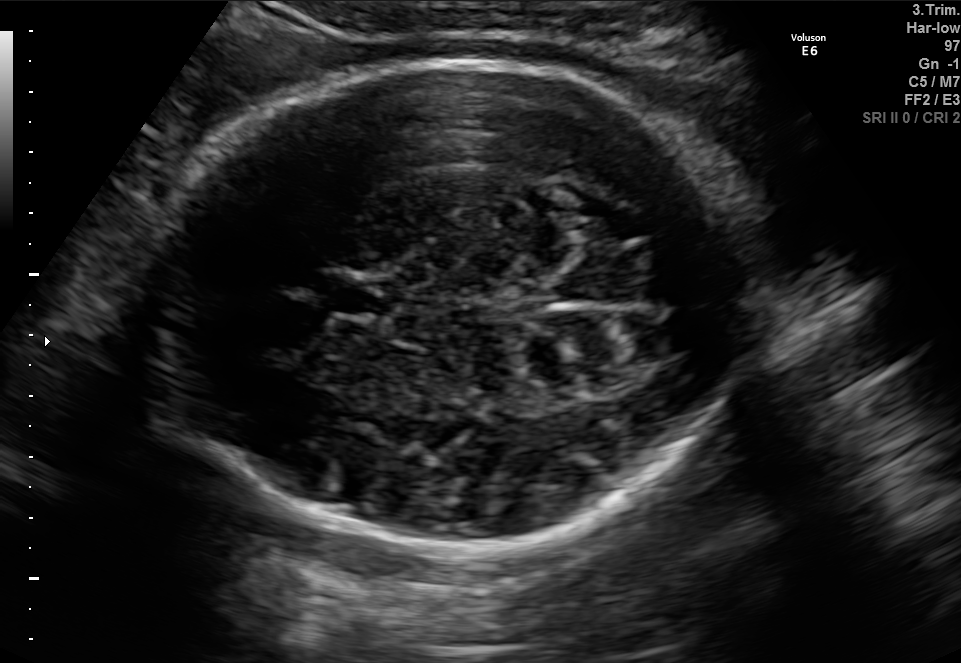
Fetal brain, trans-thalamic plane. Locate the fetal head.

Head: [140,56,769,551]